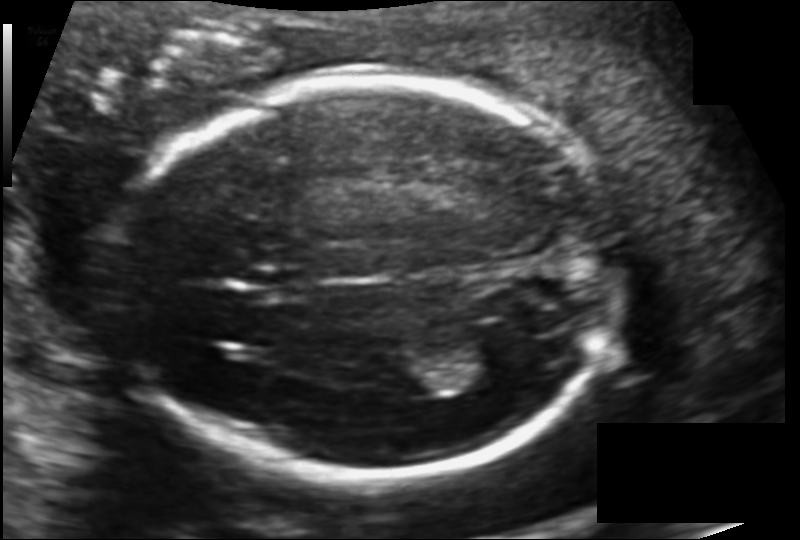
Estimate the fetal head circumference from this 2D ultrasound.

Head circumference: 184.6 mm (image width 101.2 mm).